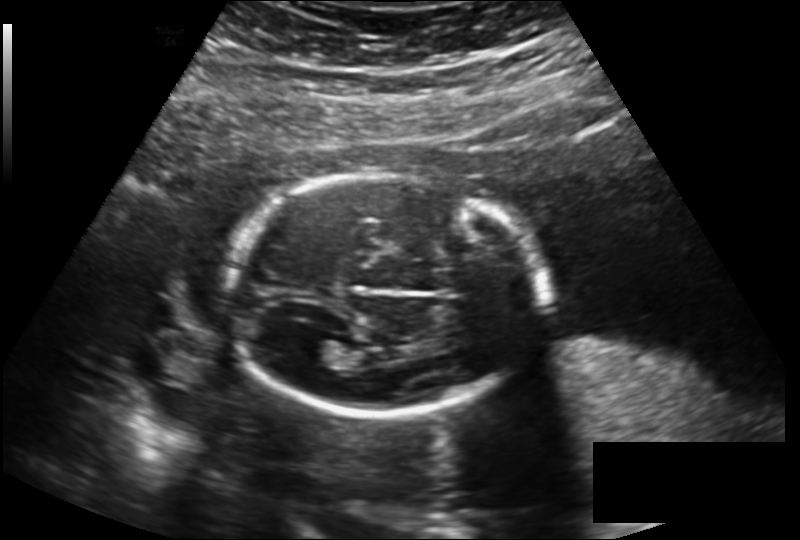
What is the fetal head circumference? Image width is 150.8 mm.

173.3 mm